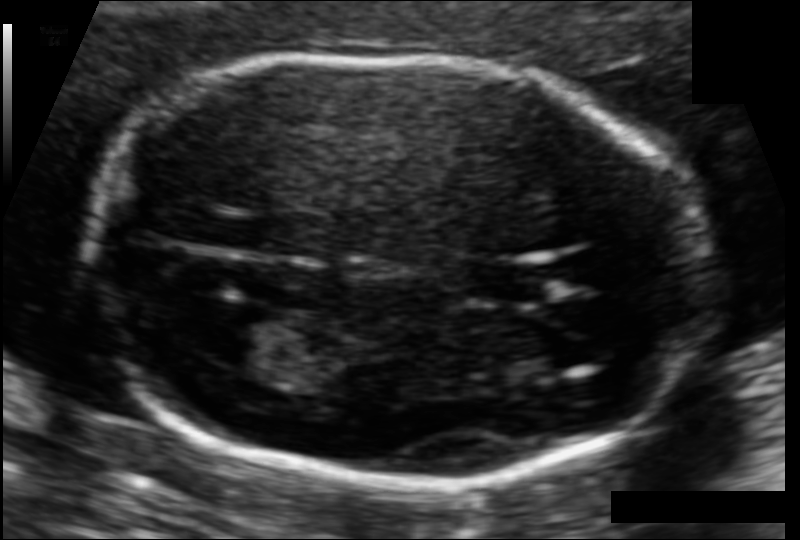
Fetal head ultrasound. Image width: 73.9 mm. Where is the lateral ventricle?

Lateral ventricle bounding box: [195,296,293,376]